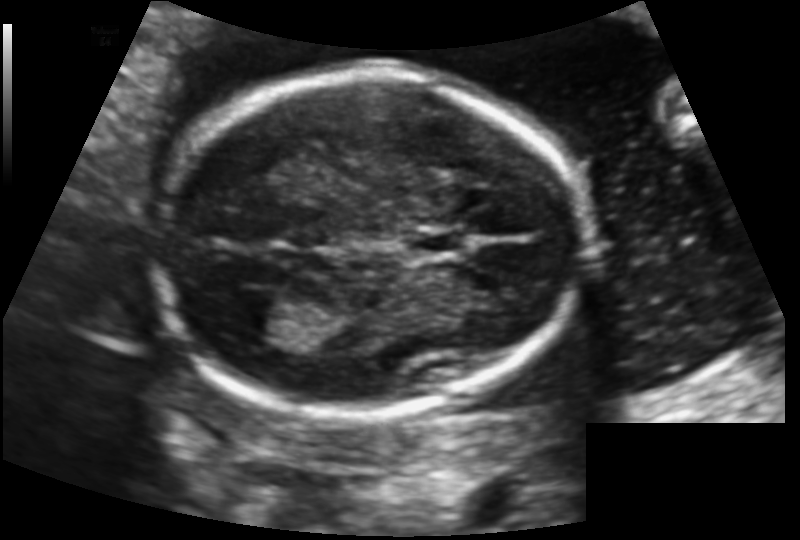
Estimate the fetal head circumference from this 2D ultrasound.

Head circumference: 163.3 mm (image width 103.6 mm).